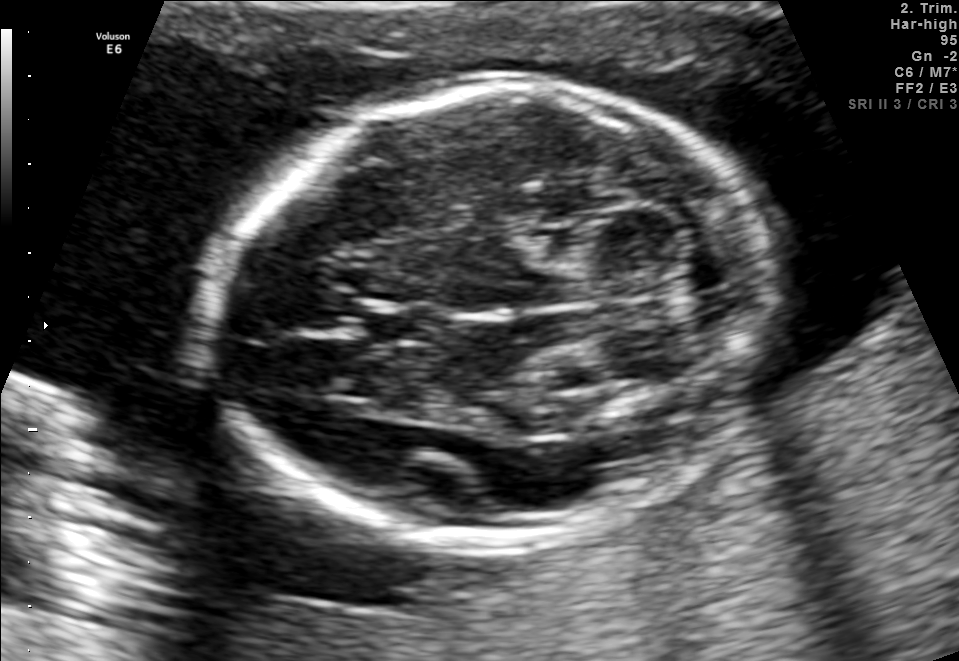
In this fetal brain, trans-cerebellum plane, give bounding boxes for the head outline, cavum septum pellucidum (CSP), and lateral ventricle (LV), where visible.

Head: [205,87,764,540]
CSP: [356,303,437,345]